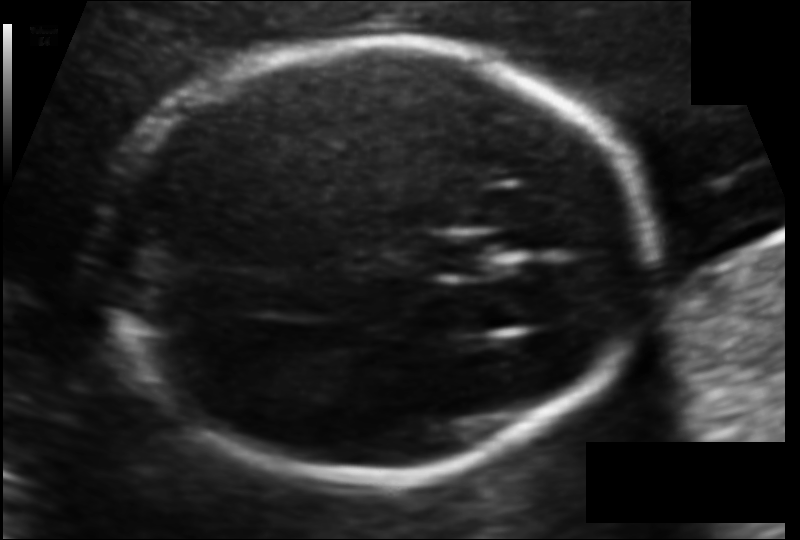
Estimate the fetal head circumference from this 2D ultrasound. Image width: 83.5 mm.

Head circumference: 167.4 mm.